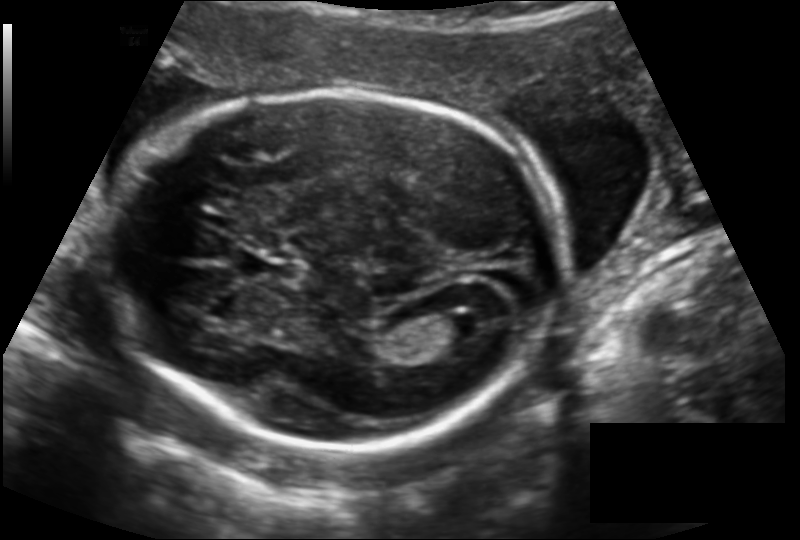
Fetal head ultrasound. Image width: 113.5 mm. Locate the lateral ventricle.

Lateral ventricle: [427,307,482,347]